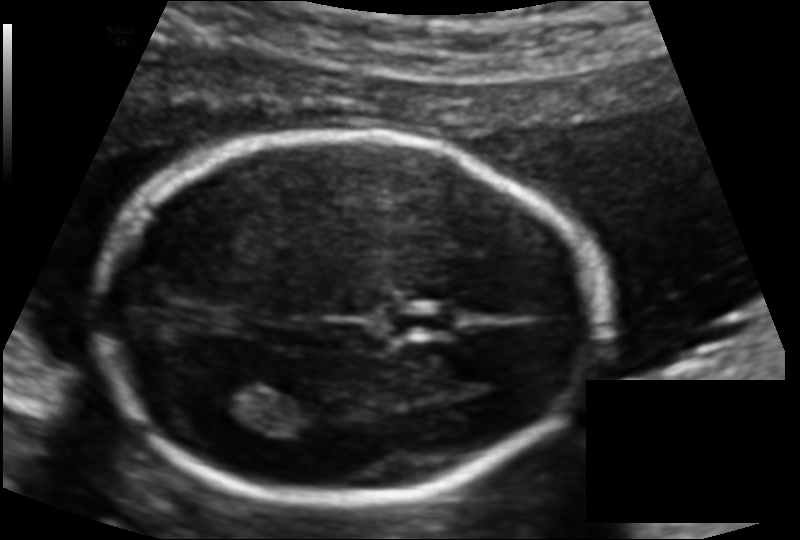
Fetal head ultrasound. Image width: 91.6 mm. Locate the fetal head and, if visible, the cavum septum pellucidum (CSP) and lateral ventricle (LV). Give bounding boxes as [x1,y1,x2,y2].

Head: [101,135,602,500]
CSP: [389,307,453,336]
Lateral ventricle: [200,363,285,435]